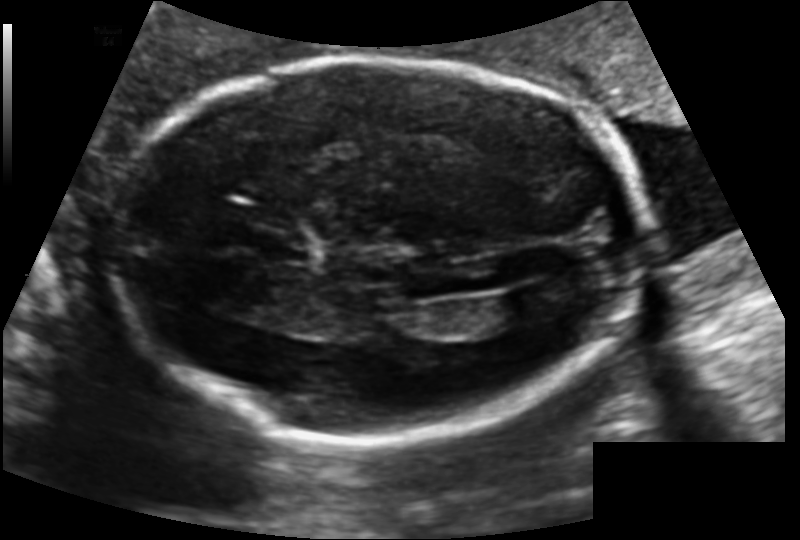
Fetal head ultrasound. Image width: 105.0 mm. Give [x1,y1,x2,y2] bounding boxes for each visible structure among: fetal head, CSP, LV.

Head: [112,56,650,440]
CSP: [248,226,311,266]
Lateral ventricle: [494,279,565,328]